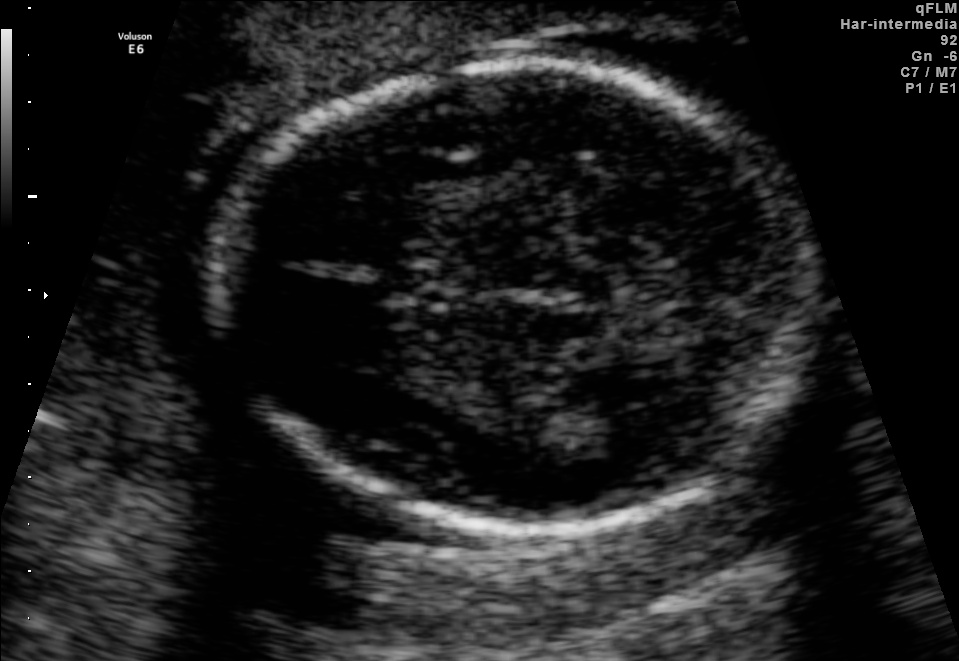
Fetal brain, trans-thalamic plane. Give [x1,y1,x2,y2] bounding boxes for each visible structure among: fetal head, CSP, LV.

Head: [219,62,816,525]